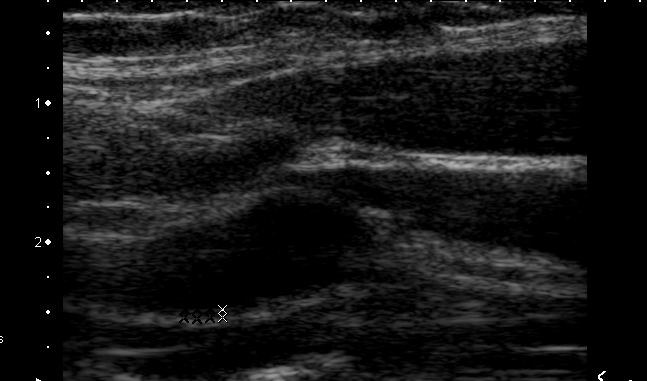
Which standard ultrasound plane is shown: fetal abdomen, fetal brain, fetal femur, fetal thorax, maternal cervix, or other? If it's fetal brain and one of the three standard brain planes (trans-thalamic, trans-cerebellum, trans-ventricular), name which.

Other